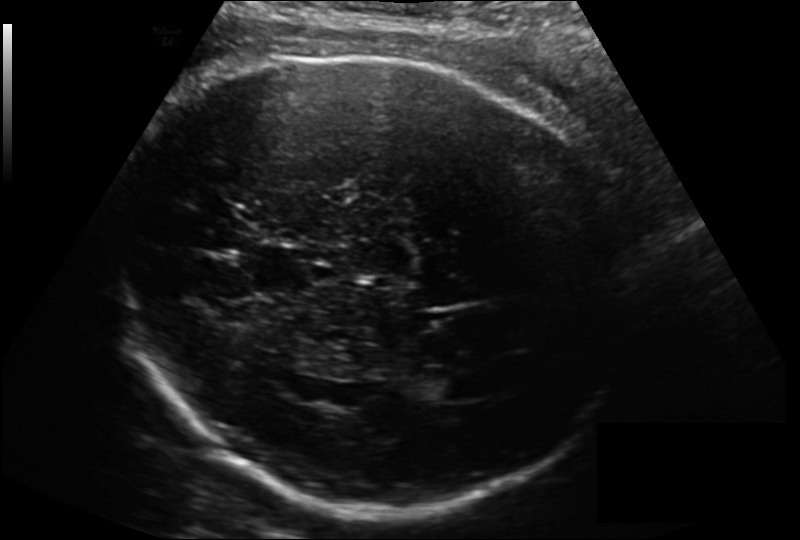
Measure the fetal head circumference shown in this ultrasound image. Image width: 159.6 mm.

Head circumference: 307.0 mm.